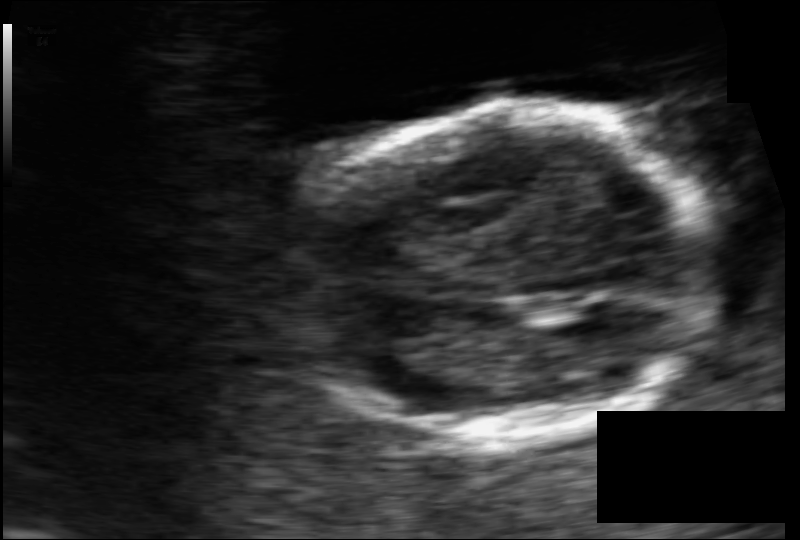
From this fetal ultrasound, estimate the head circumference (image width 67.0 mm).

Head circumference: 103.9 mm.